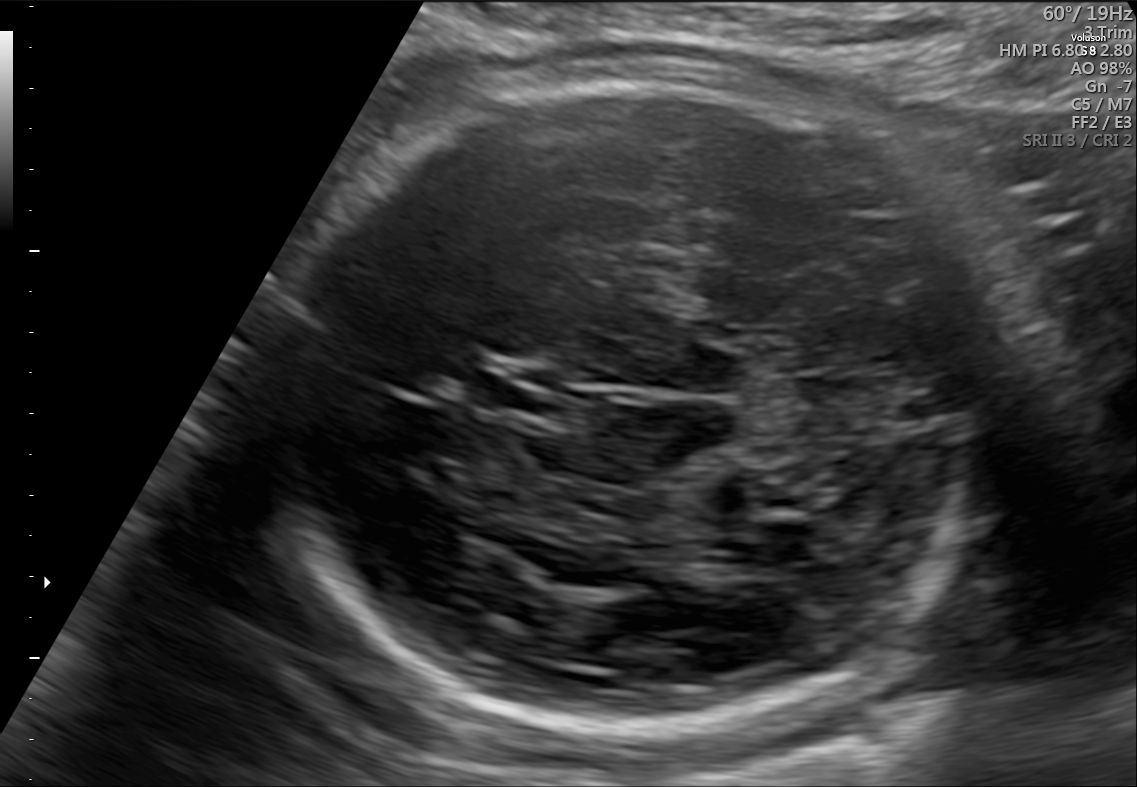
Fetal brain, trans-cerebellum plane. Locate the fetal head.

Head: [268,74,983,727]